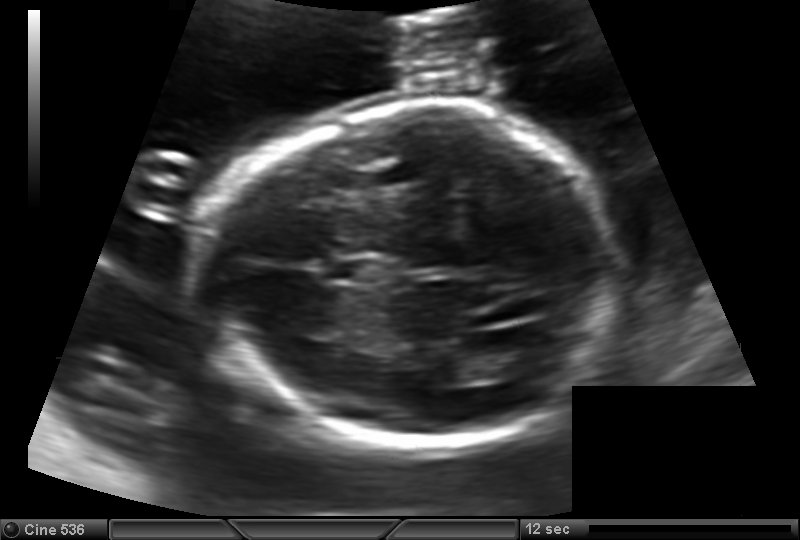
In this fetal head ultrasound, give bounding boxes for the head outline, cavum septum pellucidum (CSP), and lateral ventricle (LV), where visible. Image width: 115.2 mm.

Head: [201,104,619,449]
CSP: [335,259,379,282]
Lateral ventricle: [482,339,550,382]